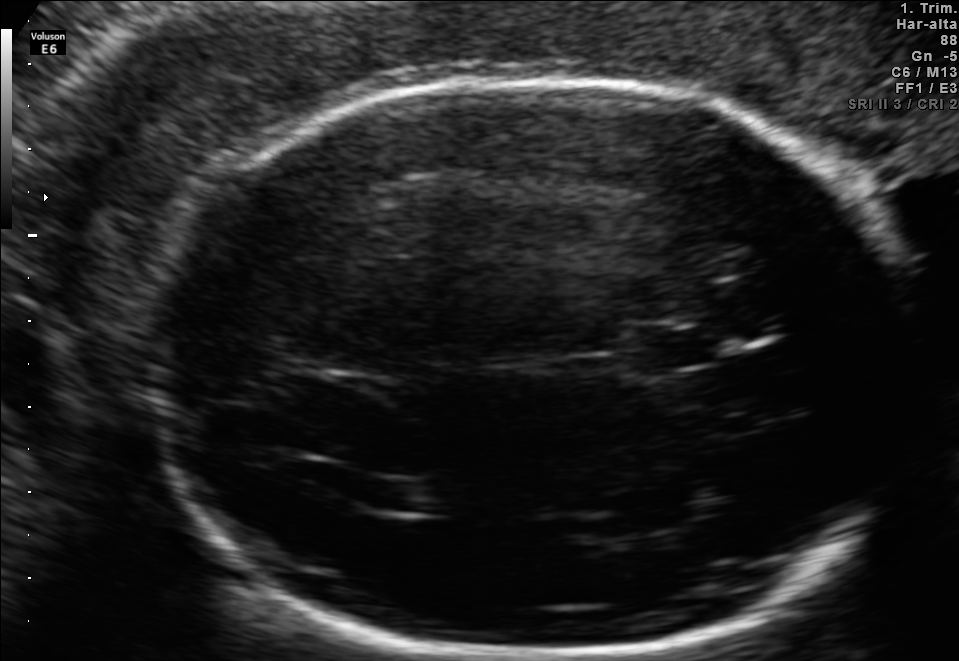
Fetal brain, trans-thalamic plane. Where is the fetal head?

Head bounding box: [135,83,912,656]